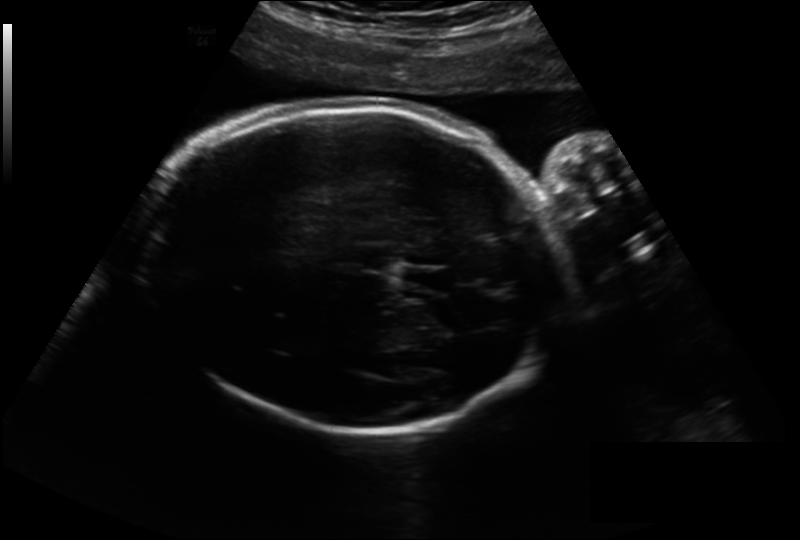
Fetal head ultrasound. Image width: 194.6 mm. Where is the fetal head?

Head bounding box: [139,102,566,430]